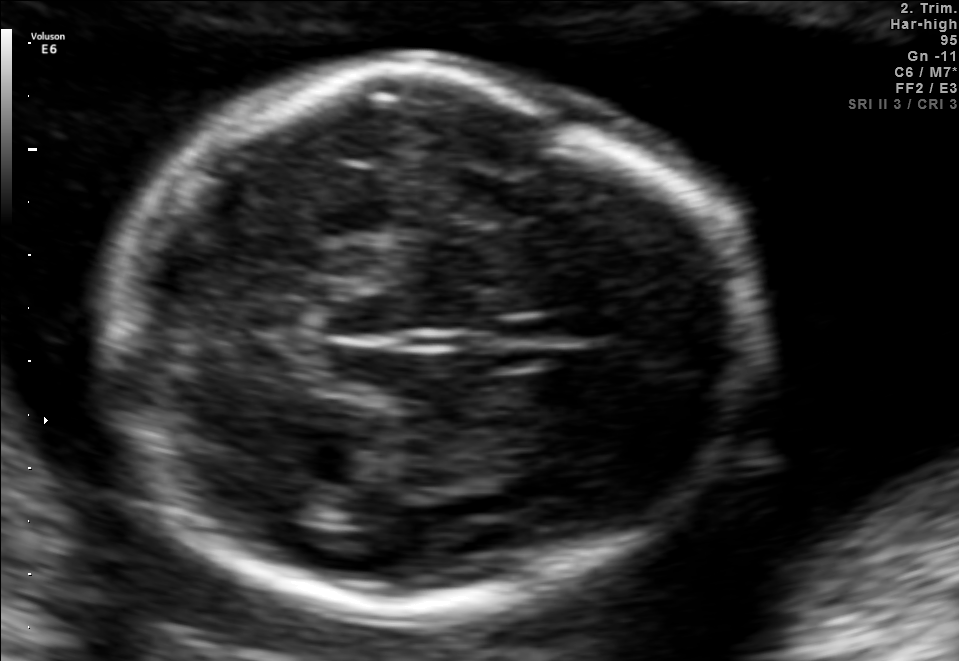
Fetal brain, trans-thalamic plane. Where is the lateral ventricle?

Lateral ventricle bounding box: [281,480,352,527]